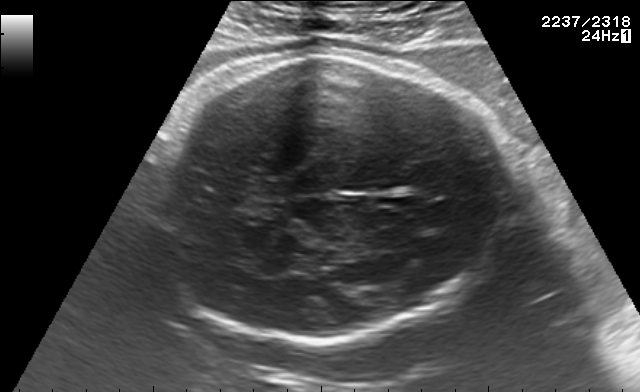
In this fetal brain, trans-thalamic plane, give the bounding box of the fetal head.

[147,54,509,342]